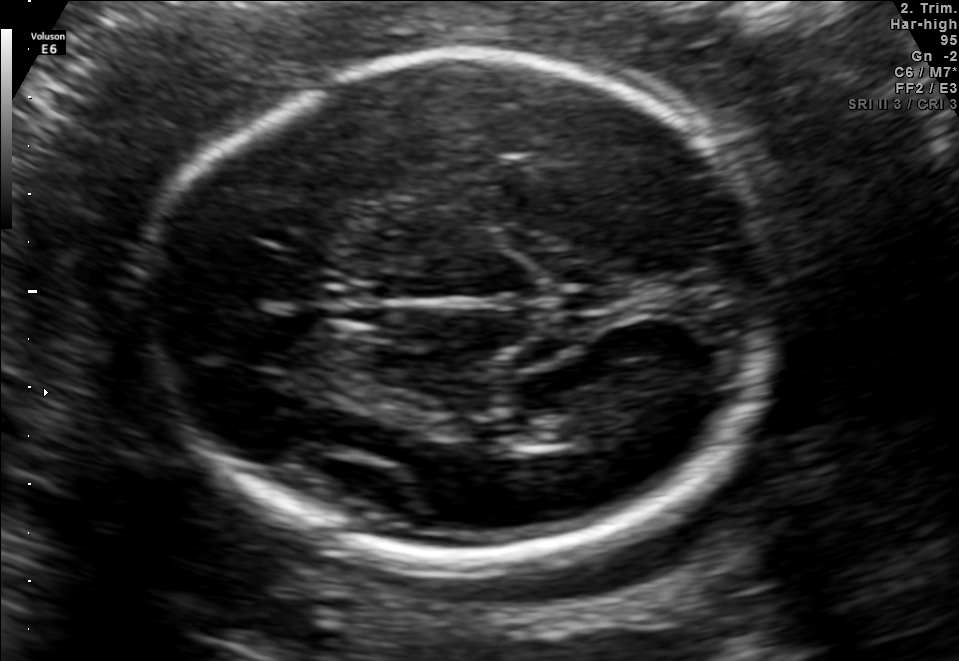
Fetal brain, trans-thalamic plane. Locate the fetal head and, if visible, the cavum septum pellucidum (CSP) and lateral ventricle (LV). Give bounding boxes as [x1,y1,x2,y2].

Head: [145,49,768,560]
Lateral ventricle: [514,408,581,447]